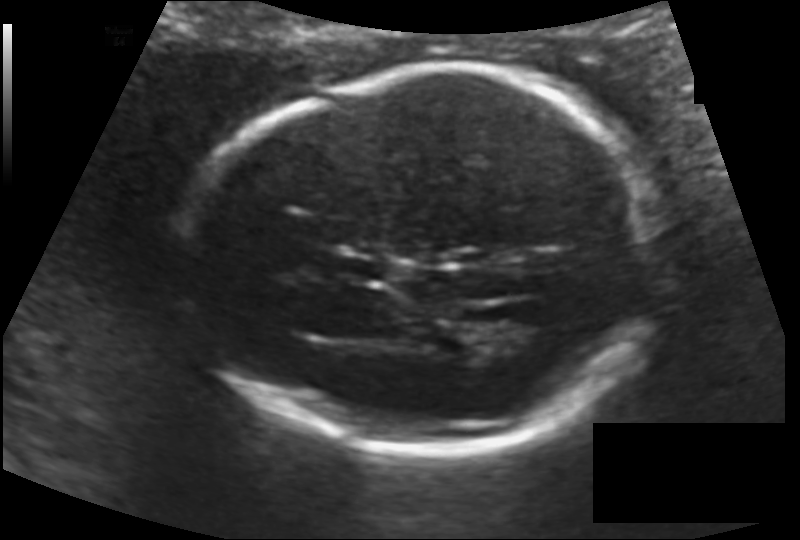
From this fetal ultrasound, estimate the head circumference (image width 102.3 mm).

Head circumference: 177.0 mm.